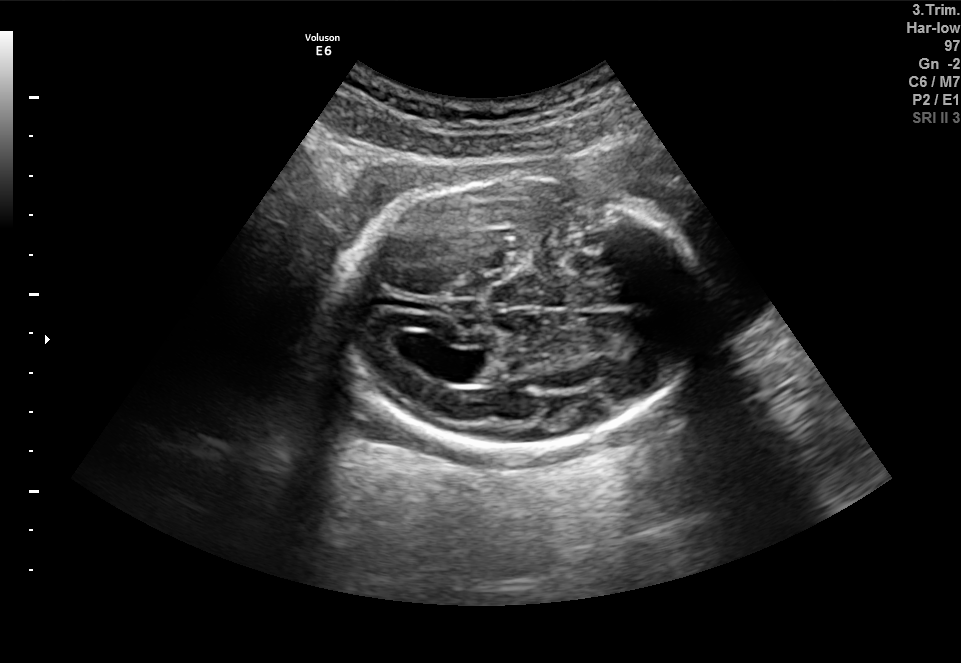
In this fetal brain, trans-ventricular plane, give the bounding box of the fetal head.

[332,174,709,455]